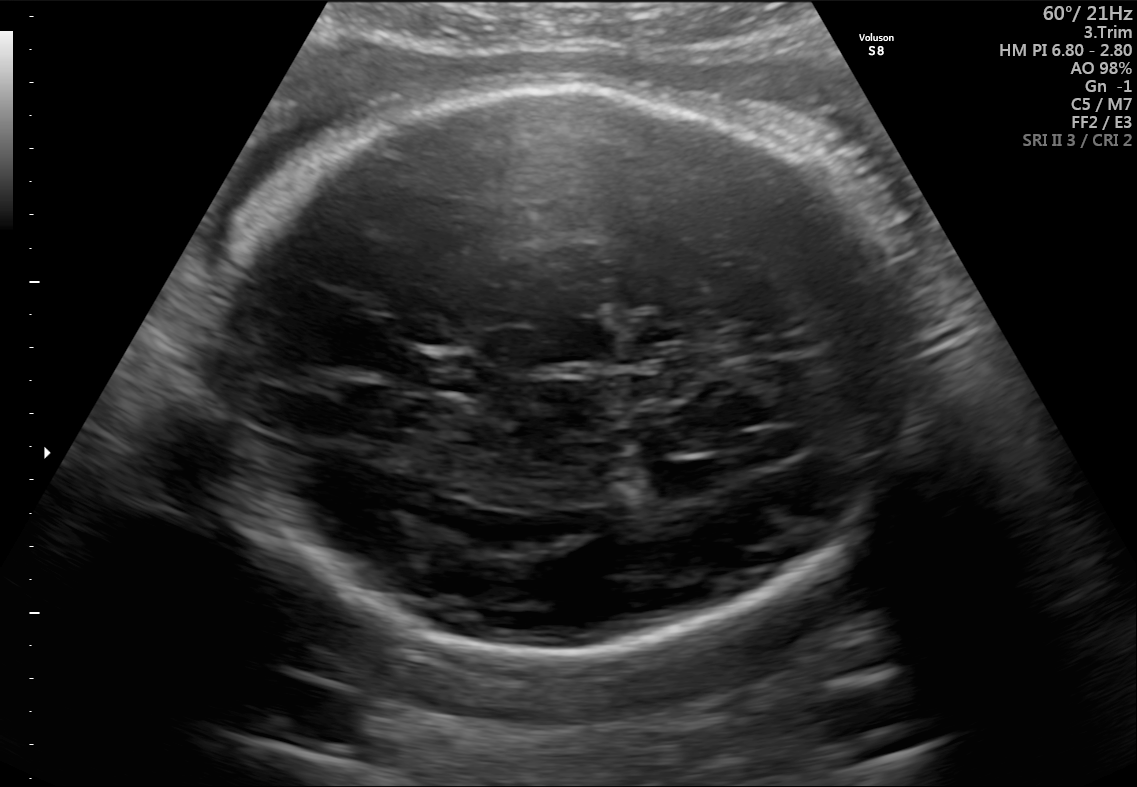
In this fetal brain, trans-thalamic plane, give the bounding box of the fetal head.

[206,90,909,654]